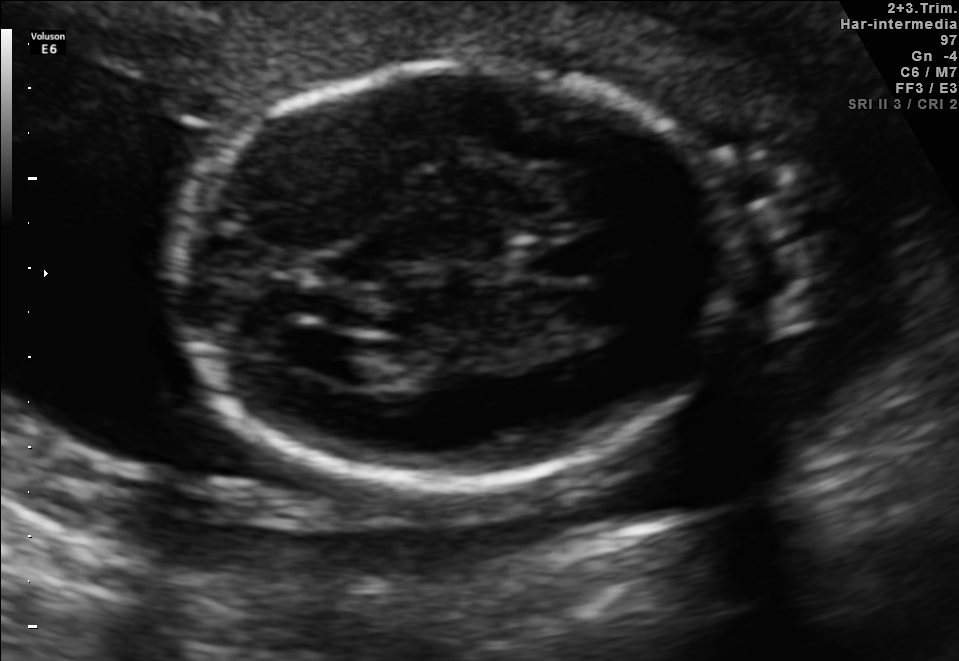
Fetal brain, trans-ventricular plane. Give [x1,y1,x2,y2] bounding boxes for each visible structure among: fetal head, CSP, LV.

Head: [158,58,759,495]
CSP: [510,239,592,278]
Lateral ventricle: [266,316,370,387]